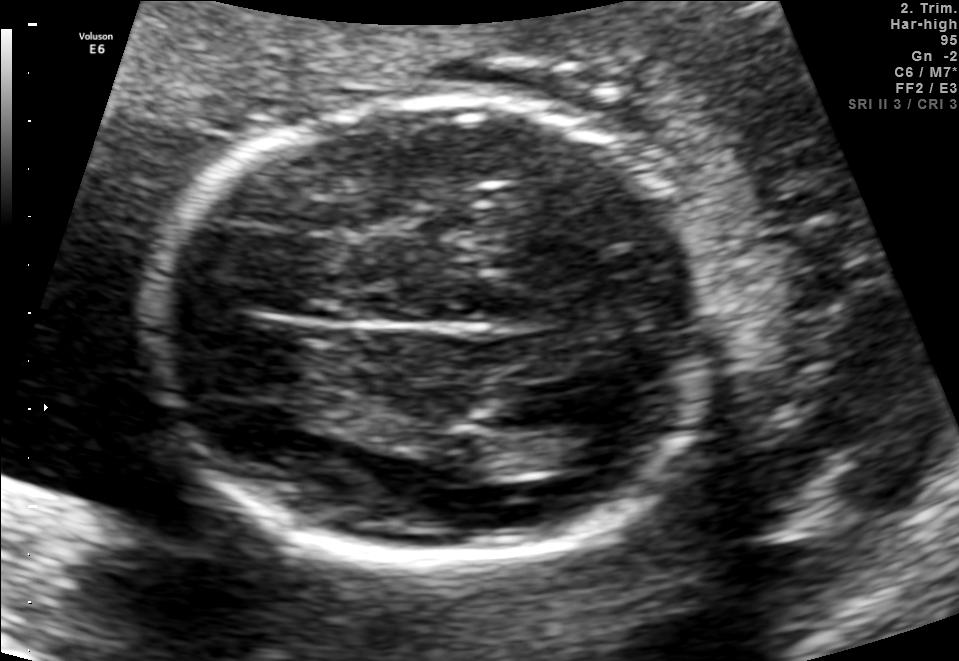
Fetal brain, trans-thalamic plane. Where is the fetal head?

Head bounding box: [152,97,711,560]